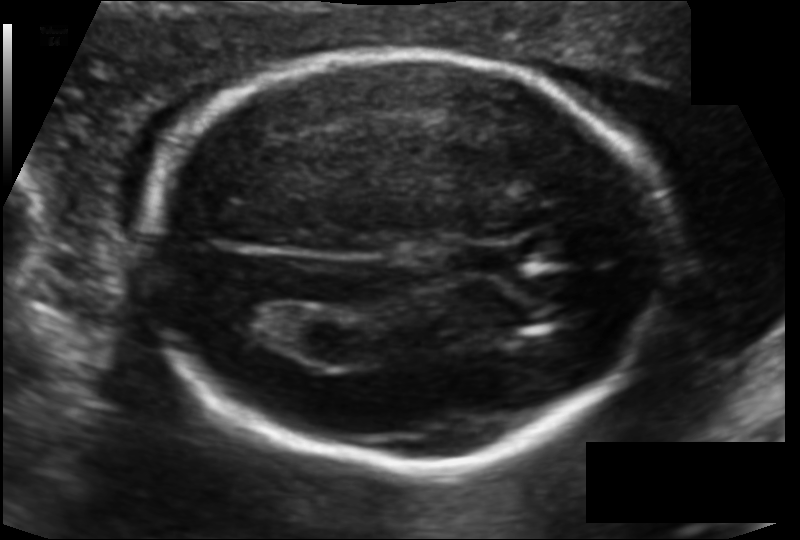
Fetal head ultrasound. Image width: 91.7 mm. Locate the fetal head.

Head: [143,54,668,466]